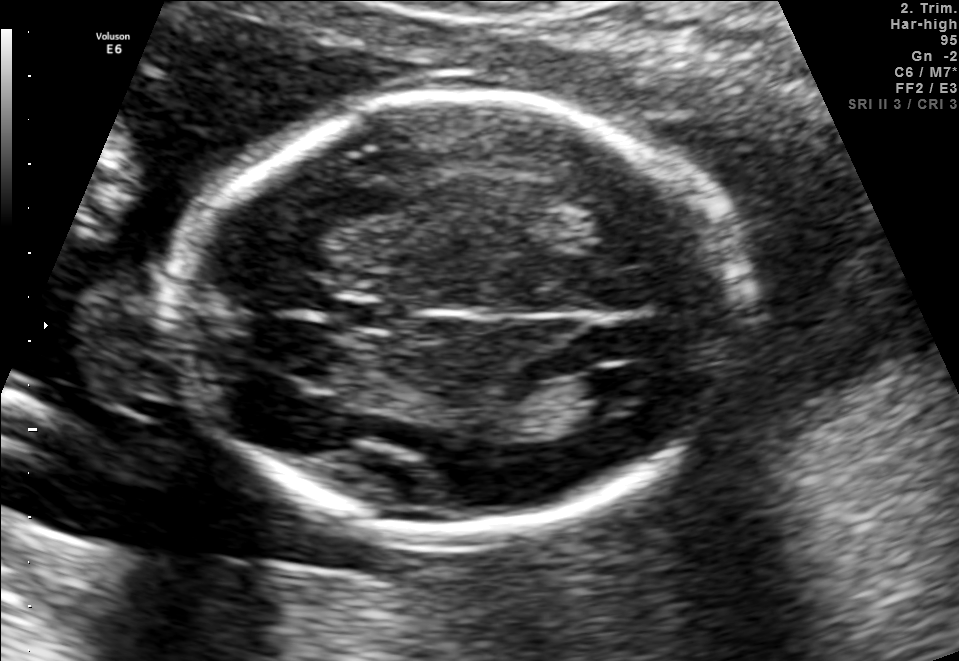
Fetal brain, trans-ventricular plane. Locate the cavum septum pellucidum.

CSP: [342,302,389,330]